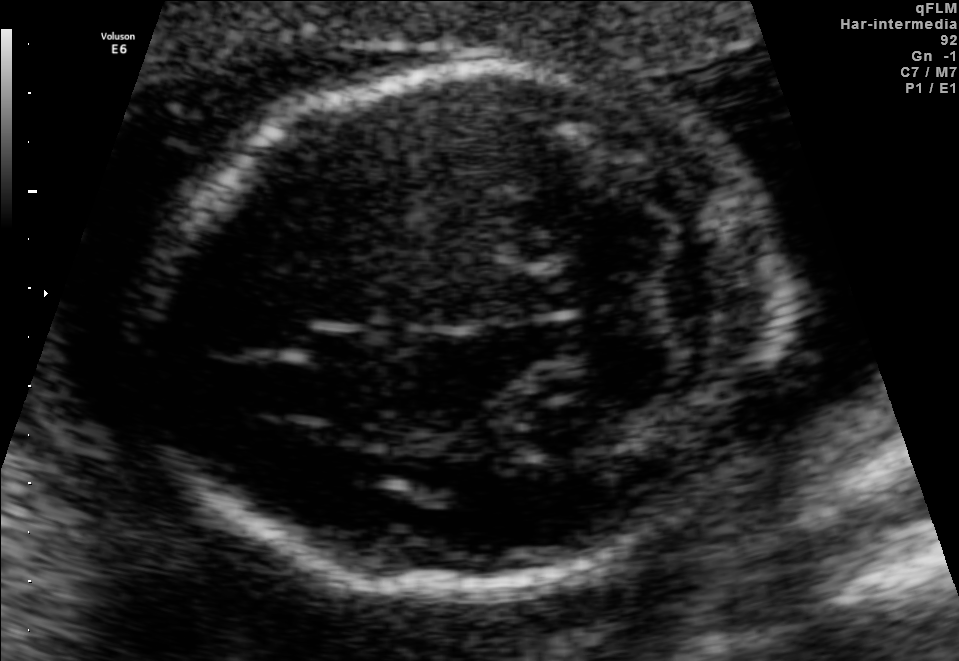
Fetal brain, trans-cerebellum plane. Give [x1,y1,x2,y2] bounding boxes for each visible structure among: fetal head, CSP, LV.

Head: [140,66,781,585]